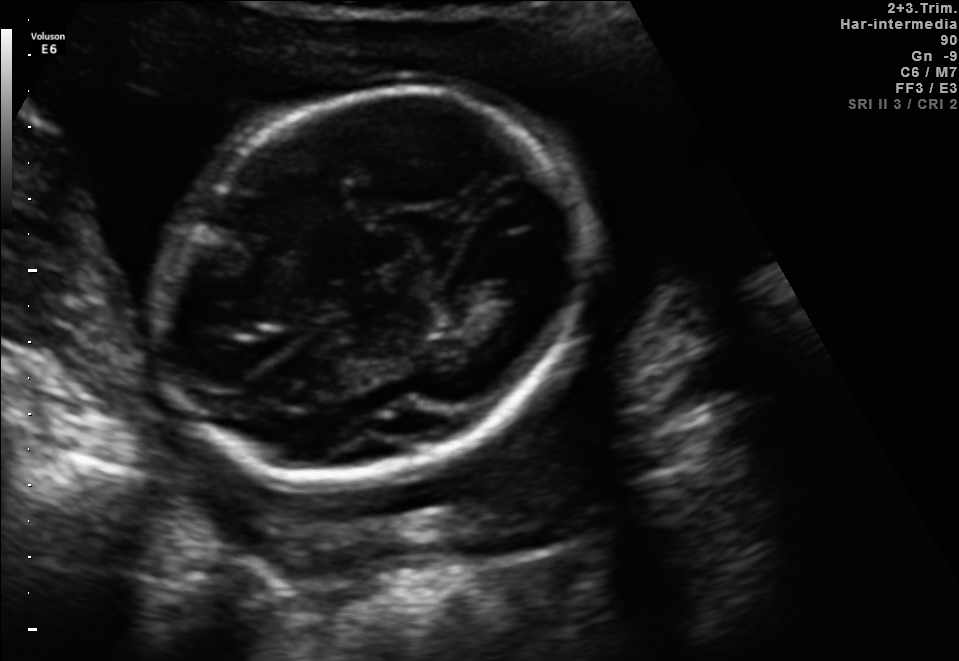
In this fetal brain, trans-thalamic plane, give the bounding box of the fetal head.

[157,82,588,489]